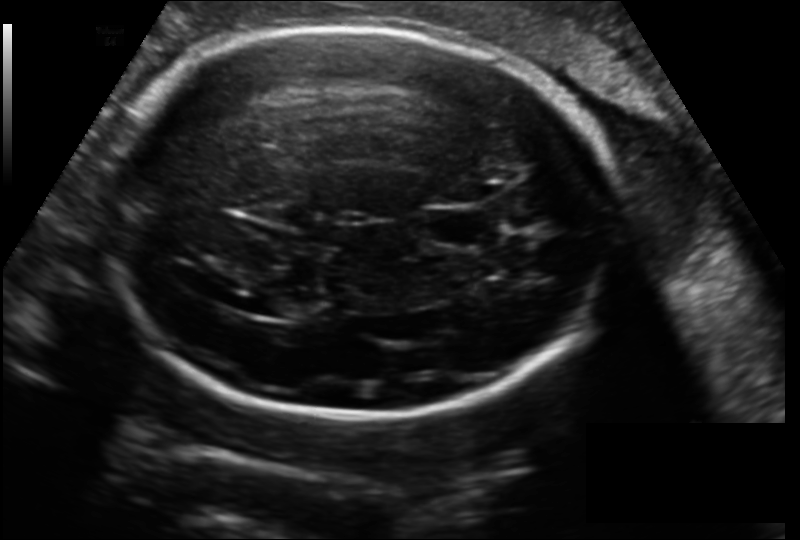
Fetal head ultrasound. Image width: 142.1 mm. Where is the fetal head?

Head bounding box: [98,25,619,417]